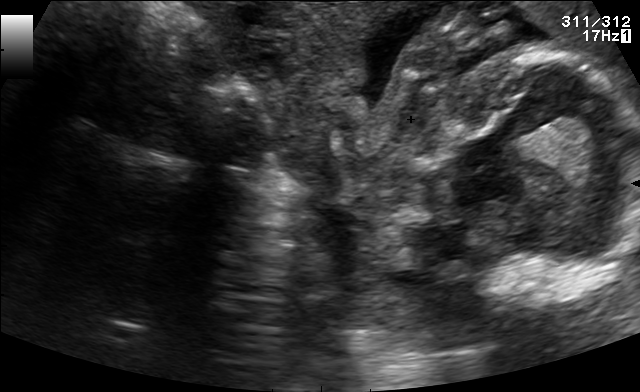
This is a 2D ultrasound frame. Does it show fetal abdomen, fetal brain, fetal femur, fetal thorax, maternal cervix, or other? If it's fetal brain and one of the three standard brain planes (trans-thalamic, trans-cerebellum, trans-ventricular), name which.

Other